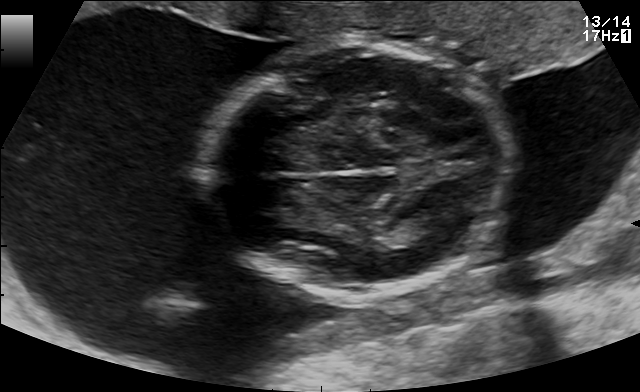
In this fetal brain, trans-thalamic plane, give bounding boxes for the head outline, cavum septum pellucidum (CSP), and lateral ventricle (LV), where visible.

Head: [205,45,509,297]
Lateral ventricle: [395,202,453,245]